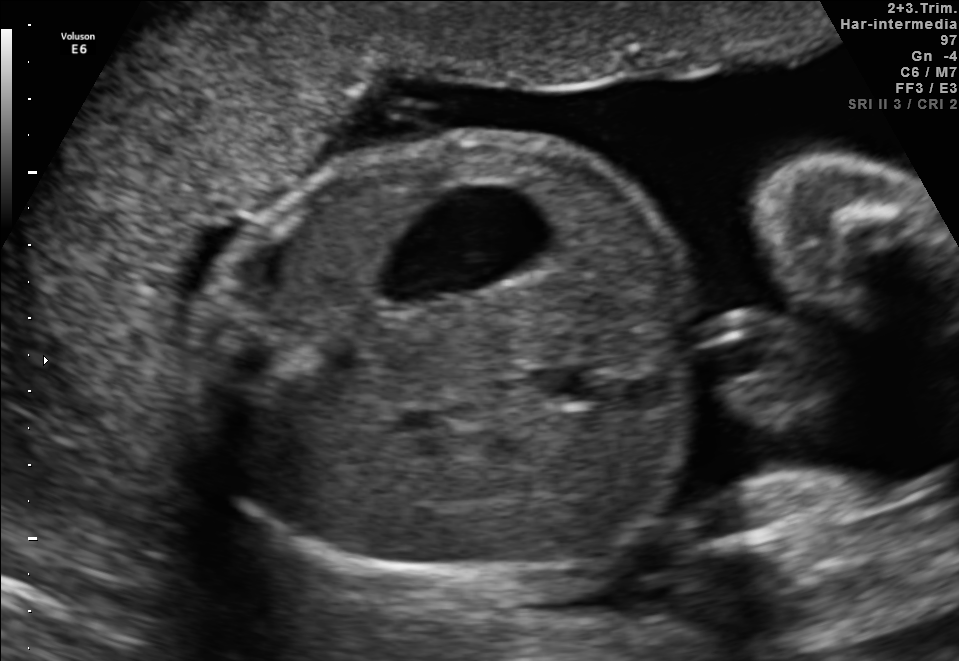
This is a 2D ultrasound frame. Does it show fetal abdomen, fetal brain, fetal femur, fetal thorax, maternal cervix, or other? If it's fetal brain and one of the three standard brain planes (trans-thalamic, trans-cerebellum, trans-ventricular), name which.

Fetal abdomen